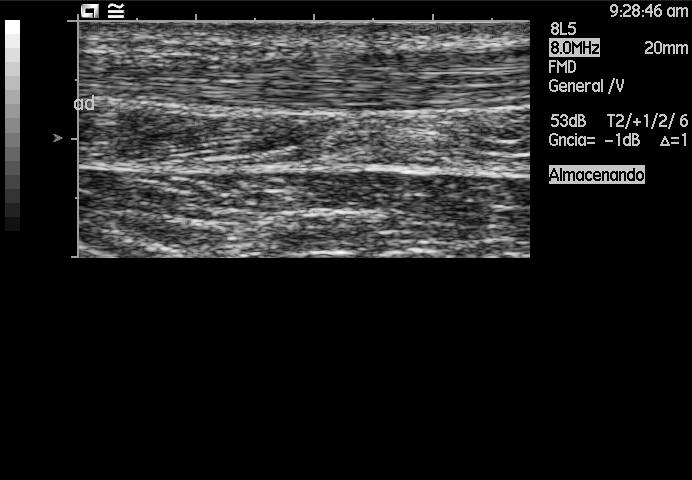
This is a 2D ultrasound frame. Does it show fetal abdomen, fetal brain, fetal femur, fetal thorax, maternal cervix, or other? If it's fetal brain and one of the three standard brain planes (trans-thalamic, trans-cerebellum, trans-ventricular), name which.

Other